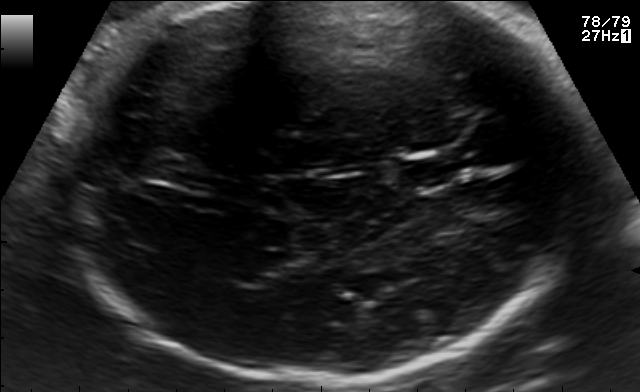
In this fetal brain, trans-thalamic plane, give bounding boxes for the head outline, cavum septum pellucidum (CSP), and lateral ventricle (LV), where visible.

Head: [57,2,607,384]
CSP: [398,153,456,193]